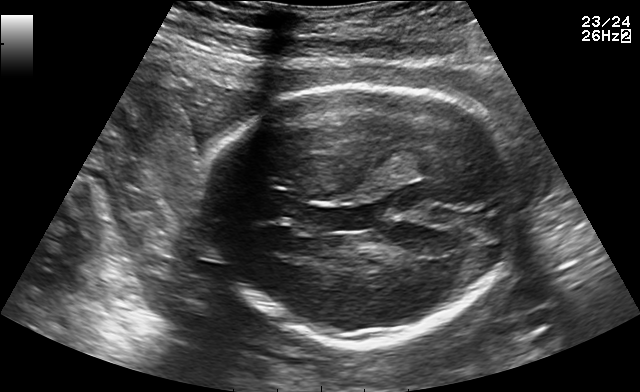
Which standard ultrasound plane is shown: fetal abdomen, fetal brain, fetal femur, fetal thorax, maternal cervix, or other? If it's fetal brain and one of the three standard brain planes (trans-thalamic, trans-cerebellum, trans-ventricular), name which.

Fetal brain (trans-thalamic plane)